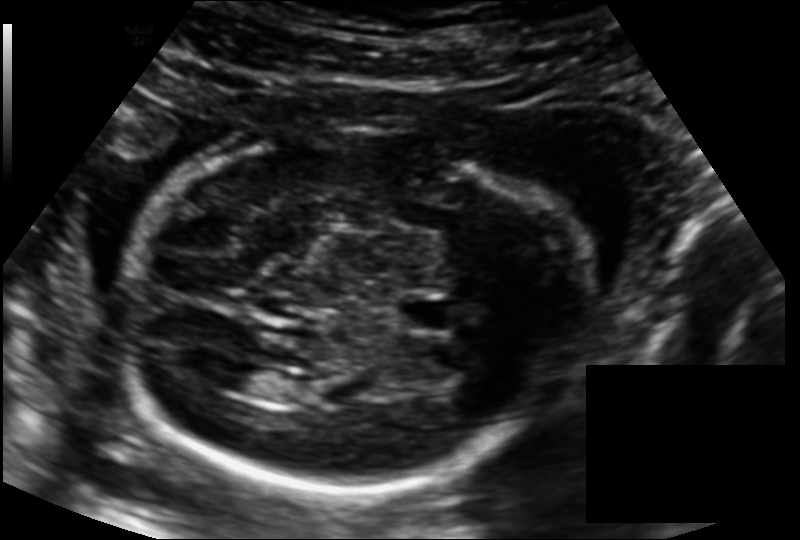
Fetal head ultrasound. Image width: 111.3 mm. Locate the fetal head and, if visible, the cavum septum pellucidum (CSP) and lateral ventricle (LV). Give bounding boxes as [x1,y1,x2,y2].

Head: [118,125,588,489]
CSP: [400,298,453,331]
Lateral ventricle: [215,360,271,398]